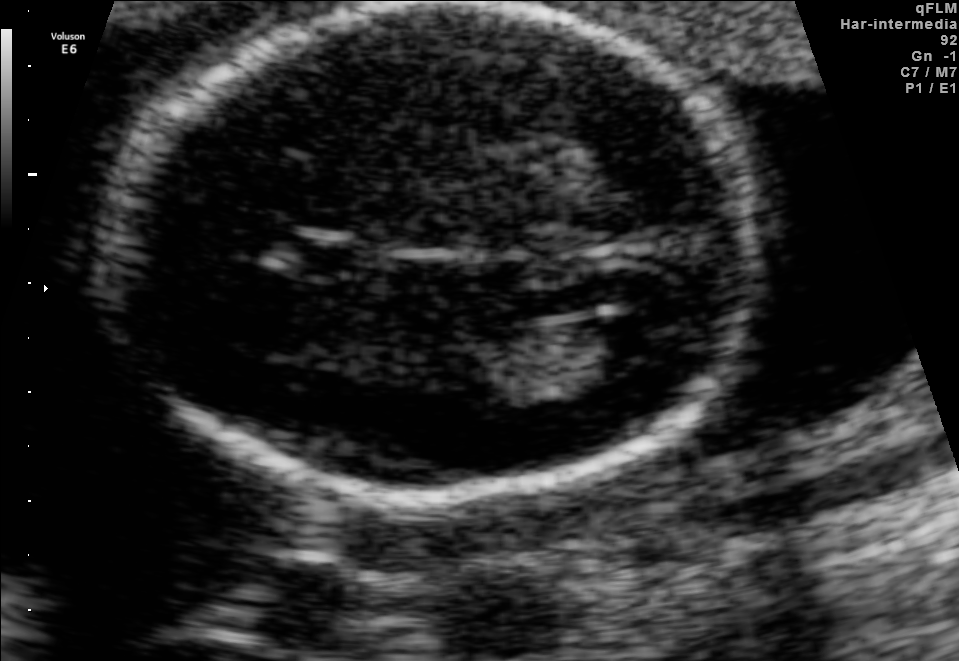
Fetal brain, trans-ventricular plane. Locate the lateral ventricle.

Lateral ventricle: [577,301,677,376]